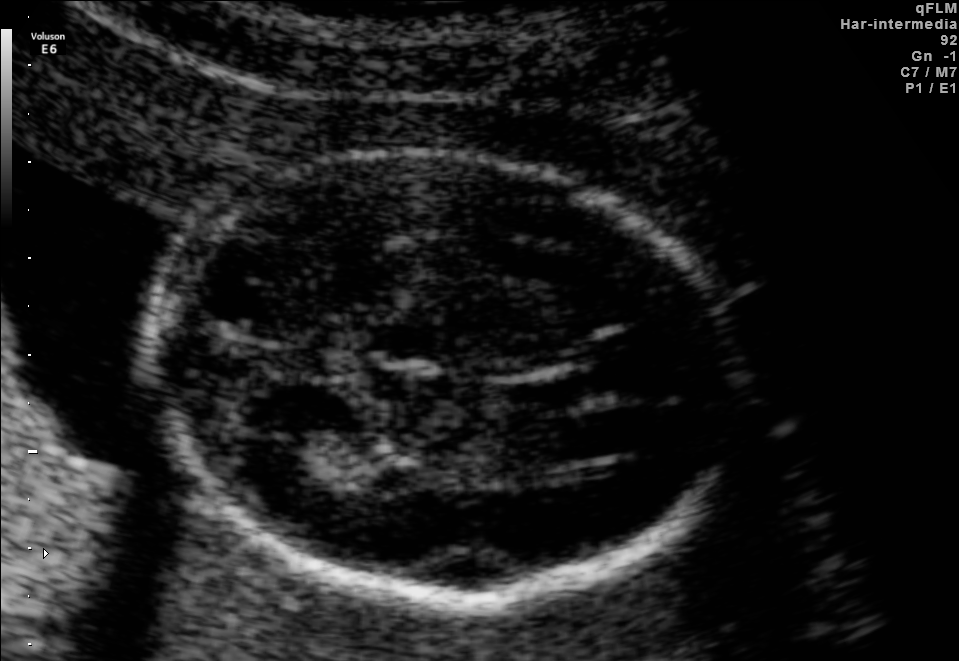
Classify this ultrasound image as one of these — fetal abdomen, fetal brain, fetal femur, fetal thorax, maternal cervix, or other. If it's fetal brain and one of the three standard brain planes (trans-thalamic, trans-cerebellum, trans-ventricular), name which.

Fetal brain (trans-thalamic plane)